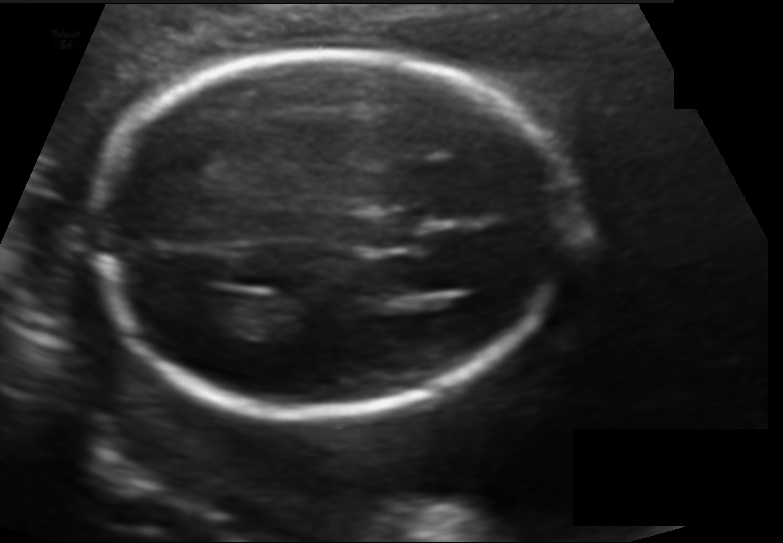
Fetal head ultrasound. Image width: 100.2 mm. Locate the fetal head.

Head: [93,55,564,412]